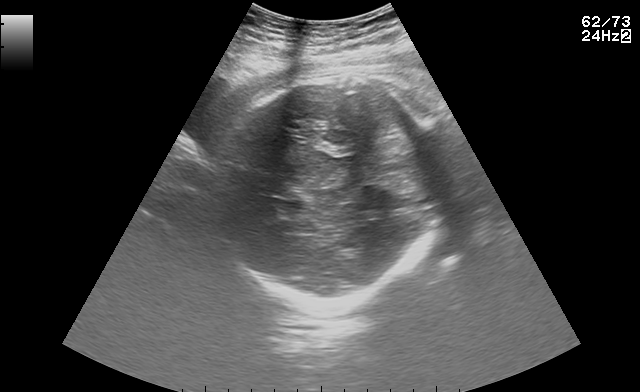
Fetal brain, trans-thalamic plane. Where is the fetal head?

Head bounding box: [213,72,442,304]